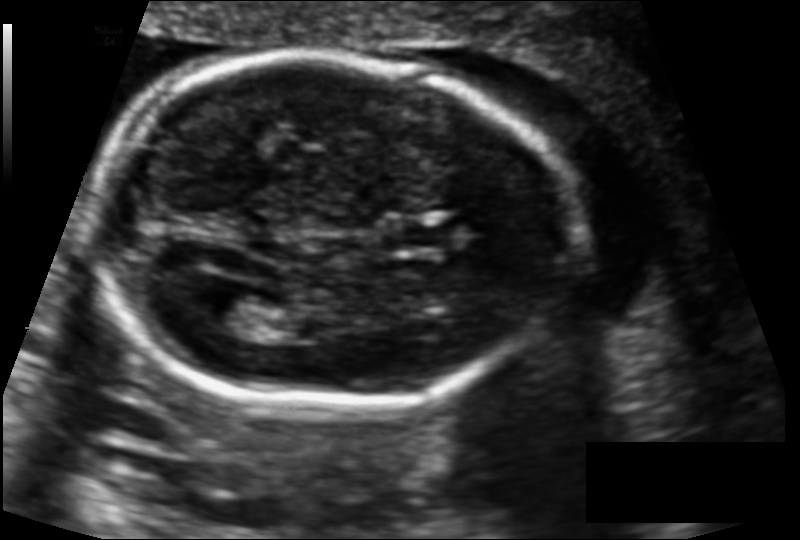
Estimate the fetal head circumference from this 2D ultrasound. Image width: 97.4 mm.

Head circumference: 165.6 mm.